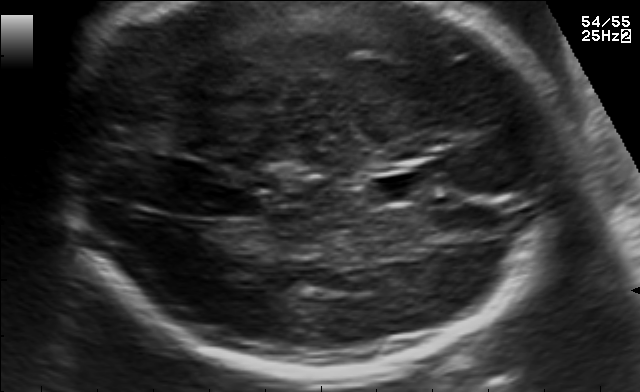
Fetal brain, trans-thalamic plane. Where is the cavum septum pellucidum?

CSP bounding box: [371,169,433,206]